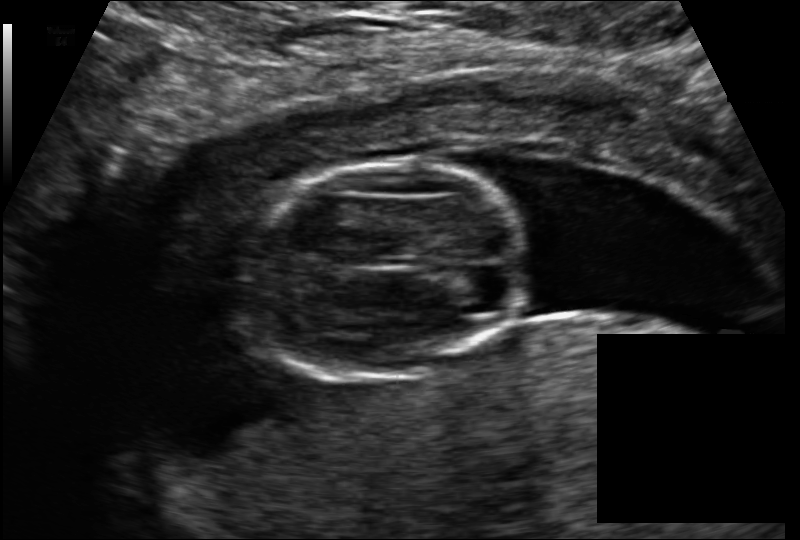
From this fetal ultrasound, estimate the head circumference (image width 91.0 mm).

Head circumference: 94.8 mm.